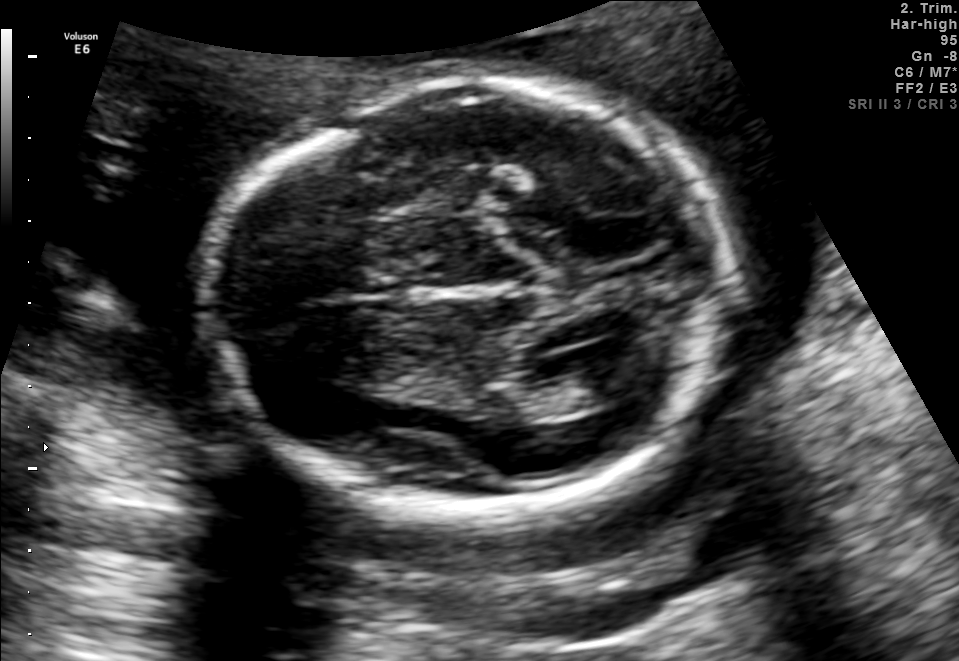
Fetal brain, trans-ventricular plane. Where is the fetal head?

Head bounding box: [202,76,747,515]